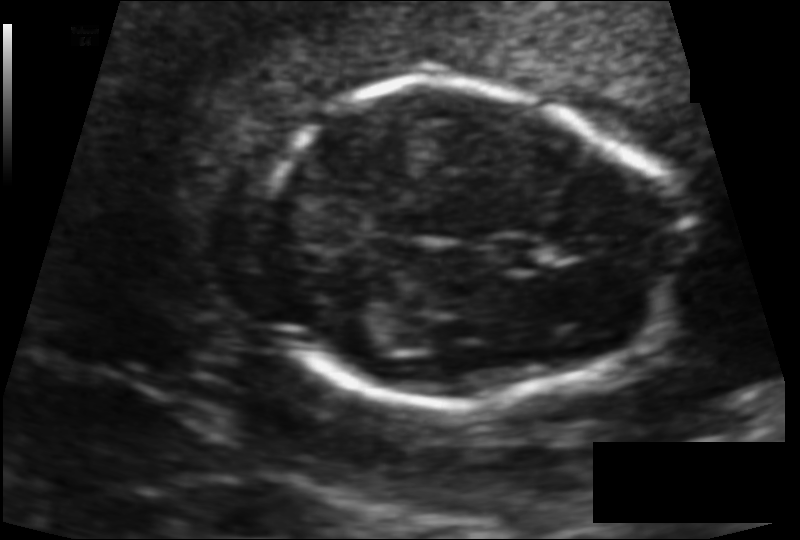
Fetal head ultrasound. Image width: 80.4 mm. Locate the fetal head and, if visible, the cavum septum pellucidum (CSP) and lateral ventricle (LV). Give bounding boxes as [x1,y1,x2,y2].

Head: [254,84,682,407]
CSP: [492,240,543,270]
Lateral ventricle: [331,313,392,351]